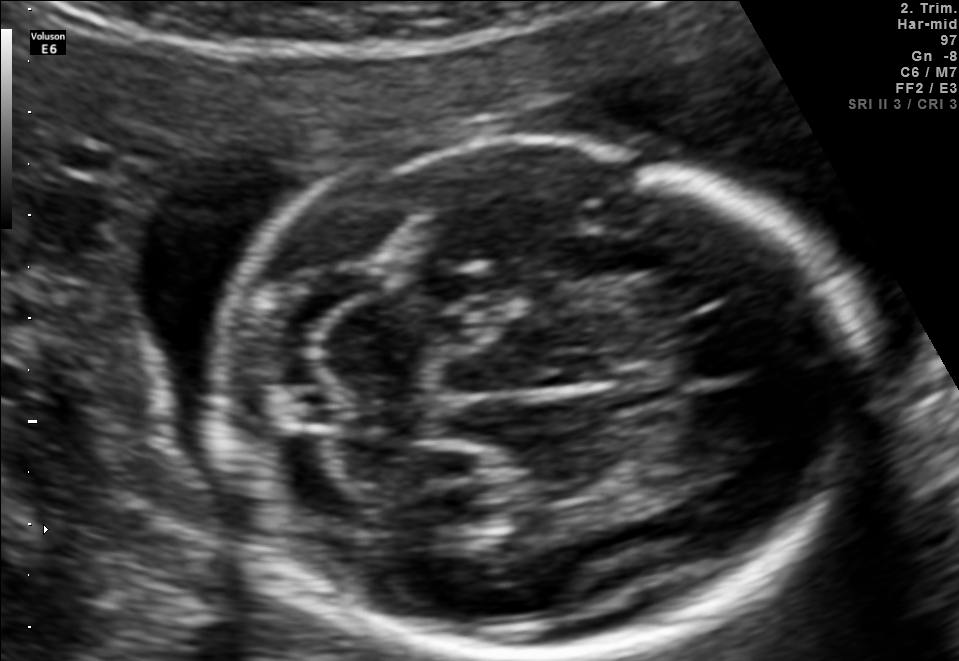
Fetal brain, trans-cerebellum plane. Give [x1,y1,x2,y2] bounding boxes for each visible structure among: fetal head, CSP, LV.

Head: [213,138,850,660]